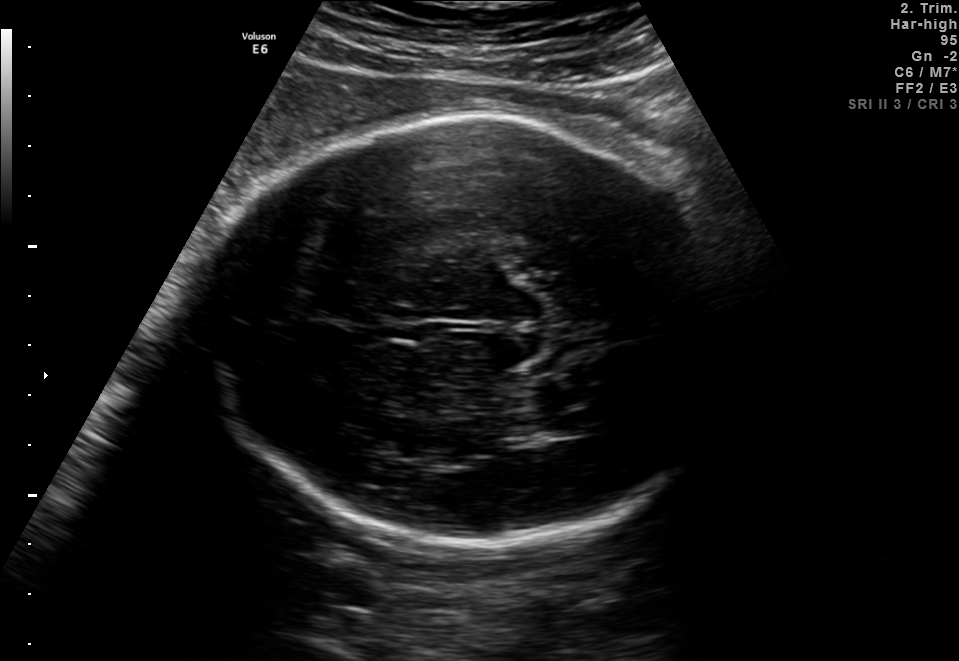
Fetal brain, trans-thalamic plane. Locate the lateral ventricle.

Lateral ventricle: [538,409,605,441]